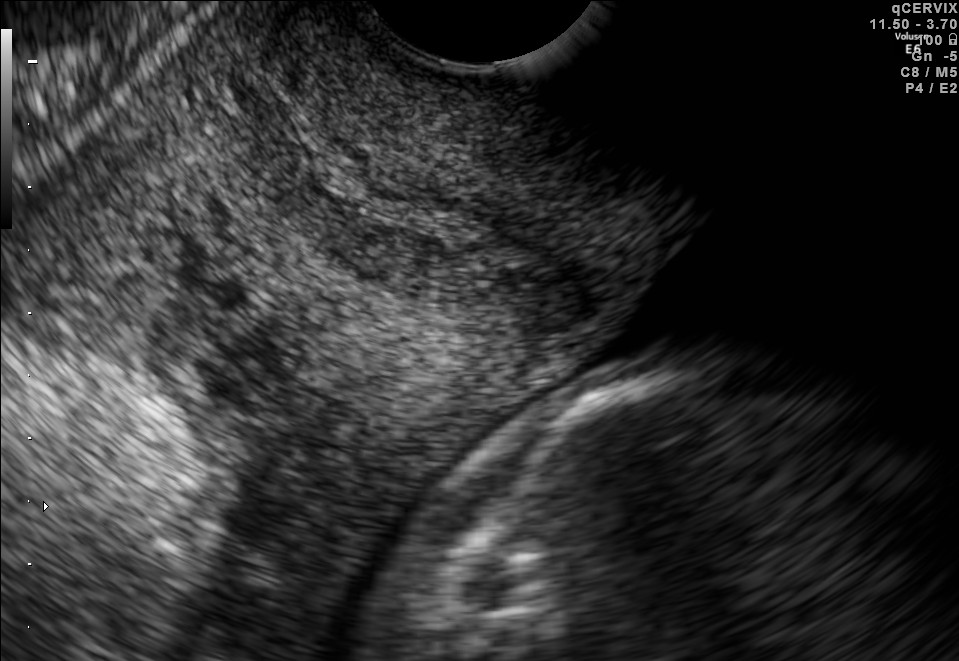
Identify the standard plane in this ultrasound image: fetal abdomen, fetal brain, fetal femur, fetal thorax, maternal cervix, or other. If it's fetal brain and one of the three standard brain planes (trans-thalamic, trans-cerebellum, trans-ventricular), name which.

Maternal cervix